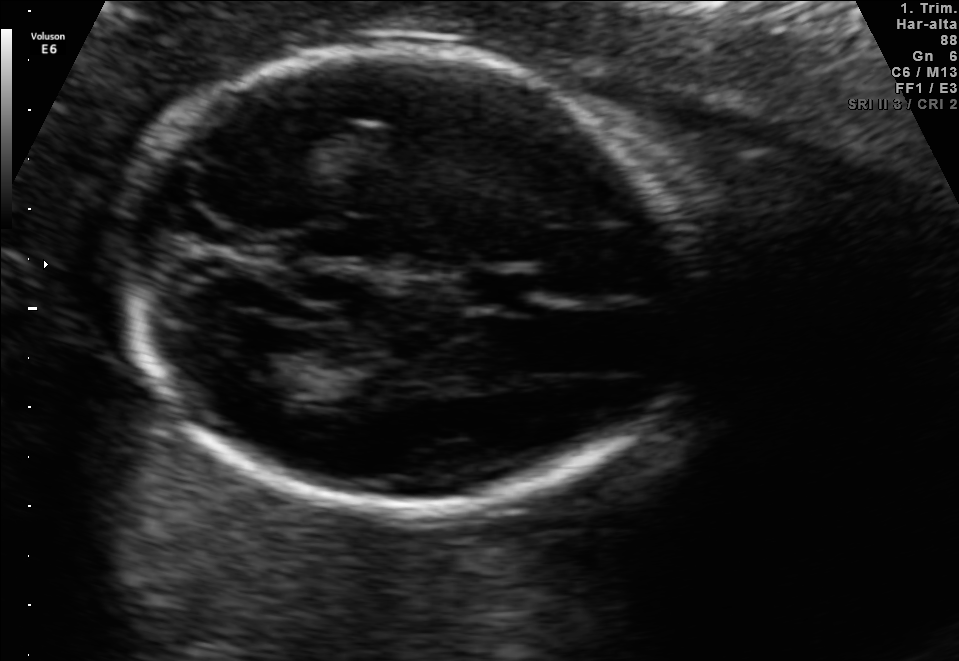
In this fetal brain, trans-thalamic plane, give the bounding box of the fetal head.

[111,47,702,512]